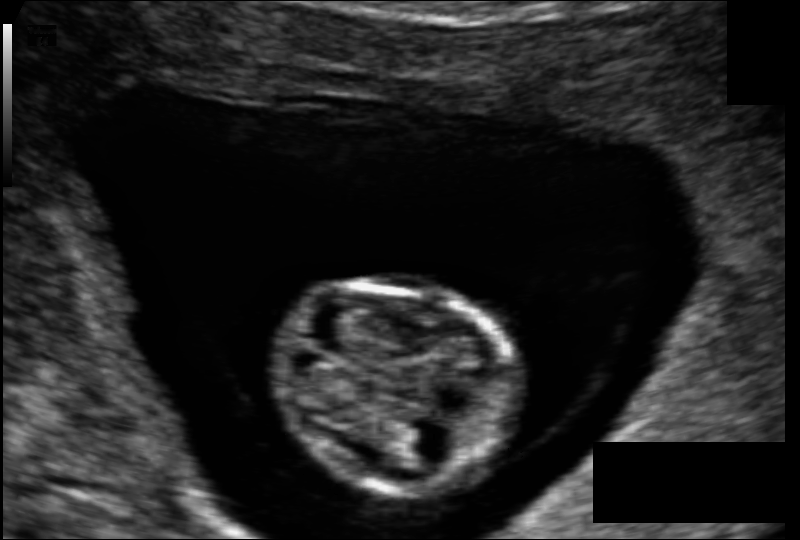
Fetal head ultrasound. Image width: 71.4 mm. Where is the fetal head?

Head bounding box: [275,285,520,490]